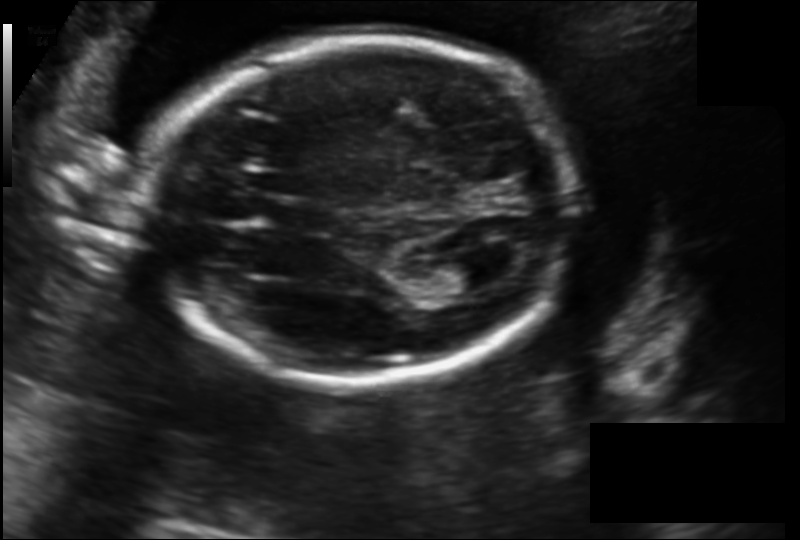
Fetal head ultrasound. Image width: 121.4 mm. Locate the fetal head and, if visible, the cavum septum pellucidum (CSP) and lateral ventricle (LV). Give bounding boxes as [x1,y1,x2,y2].

Head: [147,38,573,381]
Lateral ventricle: [431,250,506,299]